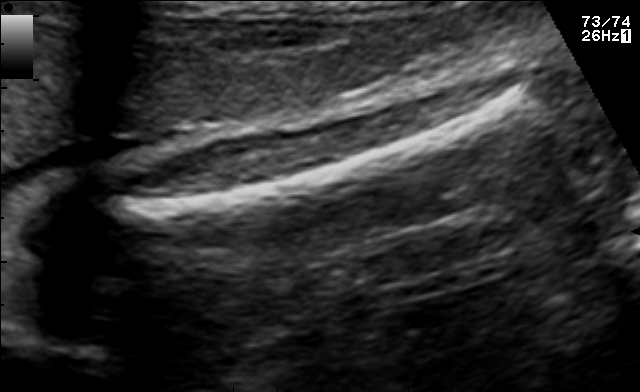
Identify the standard plane in this ultrasound image: fetal abdomen, fetal brain, fetal femur, fetal thorax, maternal cervix, or other. If it's fetal brain and one of the three standard brain planes (trans-thalamic, trans-cerebellum, trans-ventricular), name which.

Fetal femur